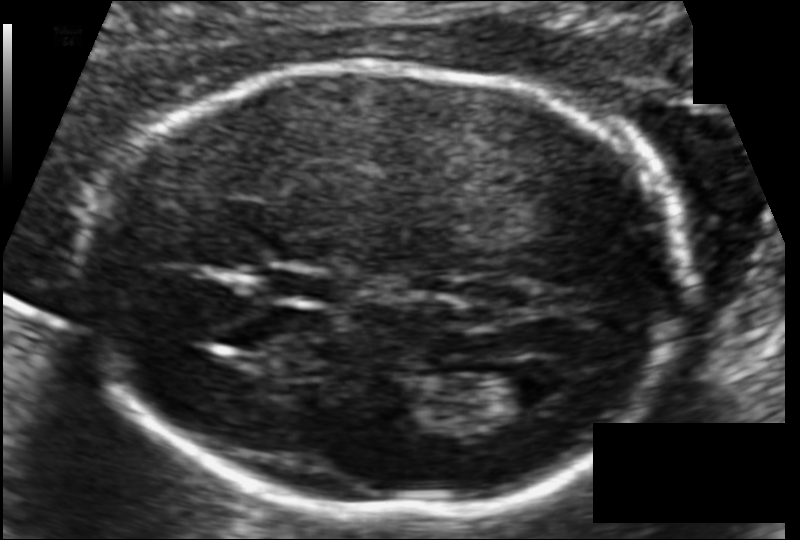
Estimate the fetal head circumference from this 2D ultrasound. Image width: 81.8 mm.

Head circumference: 173.3 mm.